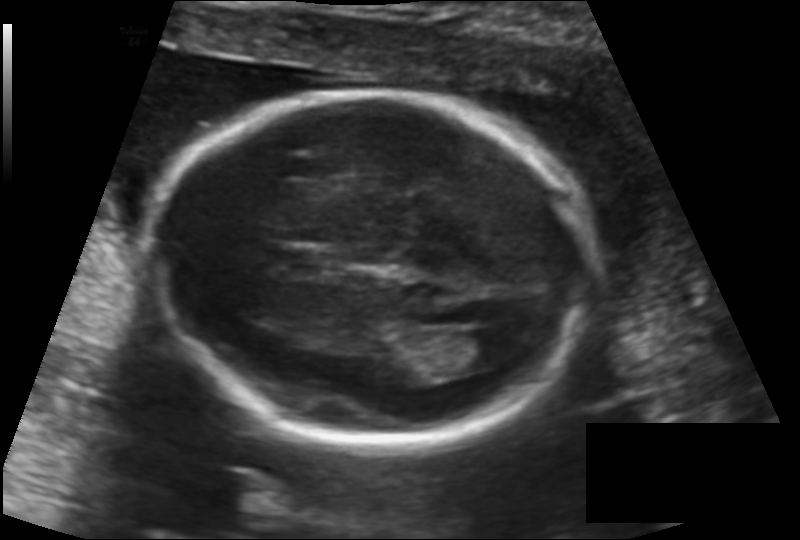
Fetal head ultrasound. Image width: 109.6 mm. Locate the fetal head and, if visible, the cavum septum pellucidum (CSP) and lateral ventricle (LV). Give bounding boxes as [x1,y1,x2,y2].

Head: [151,92,594,443]
CSP: [278,248,330,276]
Lateral ventricle: [448,325,516,373]